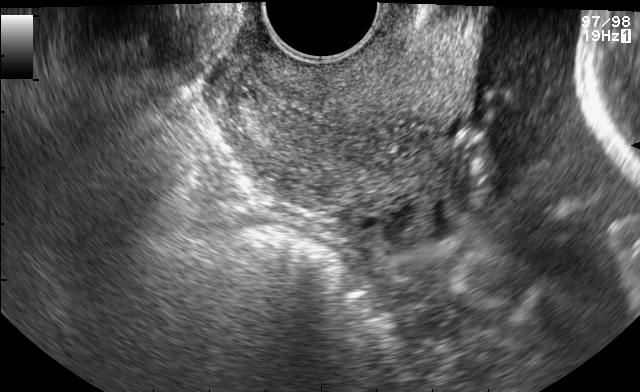
Identify the standard plane in this ultrasound image: fetal abdomen, fetal brain, fetal femur, fetal thorax, maternal cervix, or other. If it's fetal brain and one of the three standard brain planes (trans-thalamic, trans-cerebellum, trans-ventricular), name which.

Maternal cervix